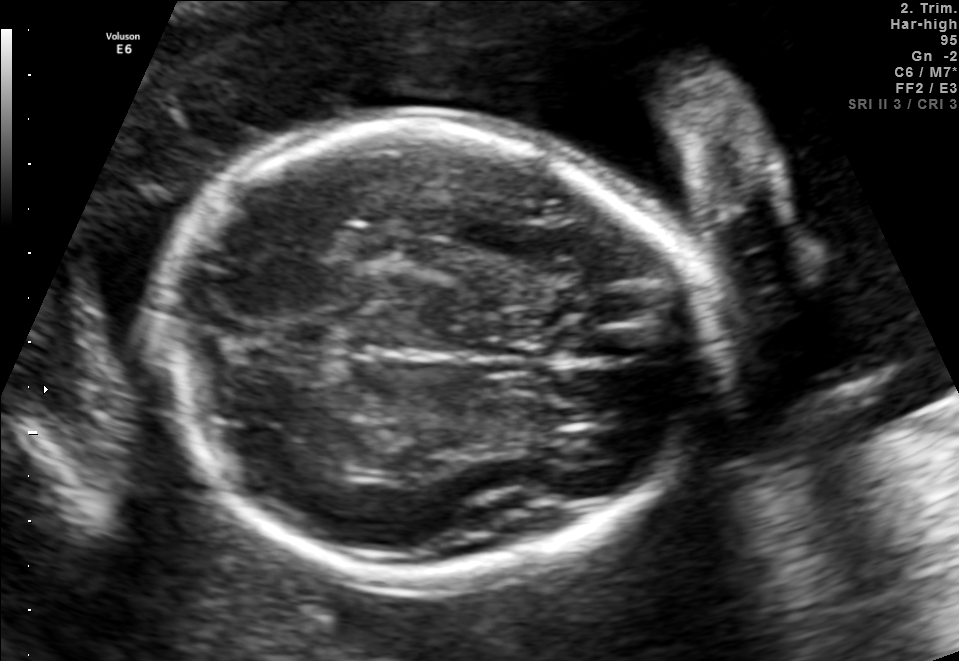
Fetal brain, trans-thalamic plane. Locate the fetal head and, if visible, the cavum septum pellucidum (CSP) and lateral ventricle (LV). Give bounding boxes as [x1,y1,x2,y2].

Head: [165,120,714,587]